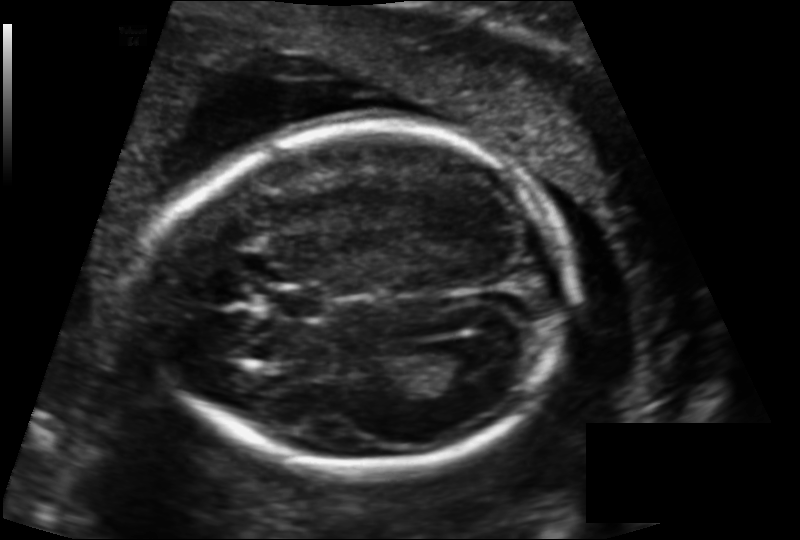
In this fetal head ultrasound, give bounding boxes for the head outline, cavum septum pellucidum (CSP), and lateral ventricle (LV), where visible. Image width: 109.5 mm.

Head: [152,118,568,474]
CSP: [271,289,324,316]
Lateral ventricle: [424,336,500,396]